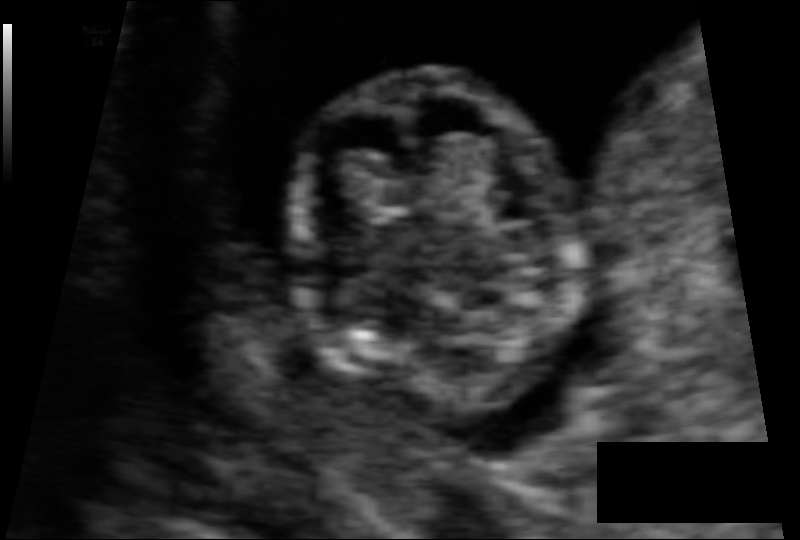
In this fetal head ultrasound, give bounding boxes for the head outline, cavum septum pellucidum (CSP), and lateral ventricle (LV), where visible. Image width: 52.5 mm.

Head: [289,70,585,427]